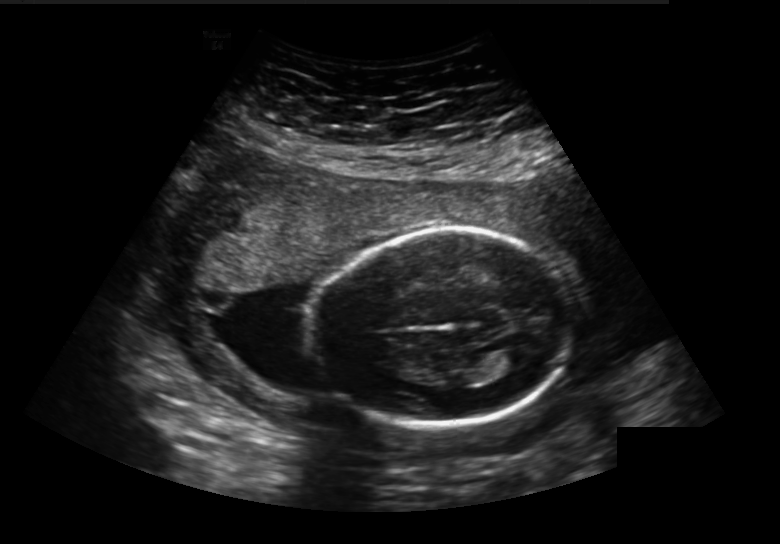
Estimate the fetal head circumference from this 2D ultrasound. Image width: 184.0 mm.

Head circumference: 176.3 mm.